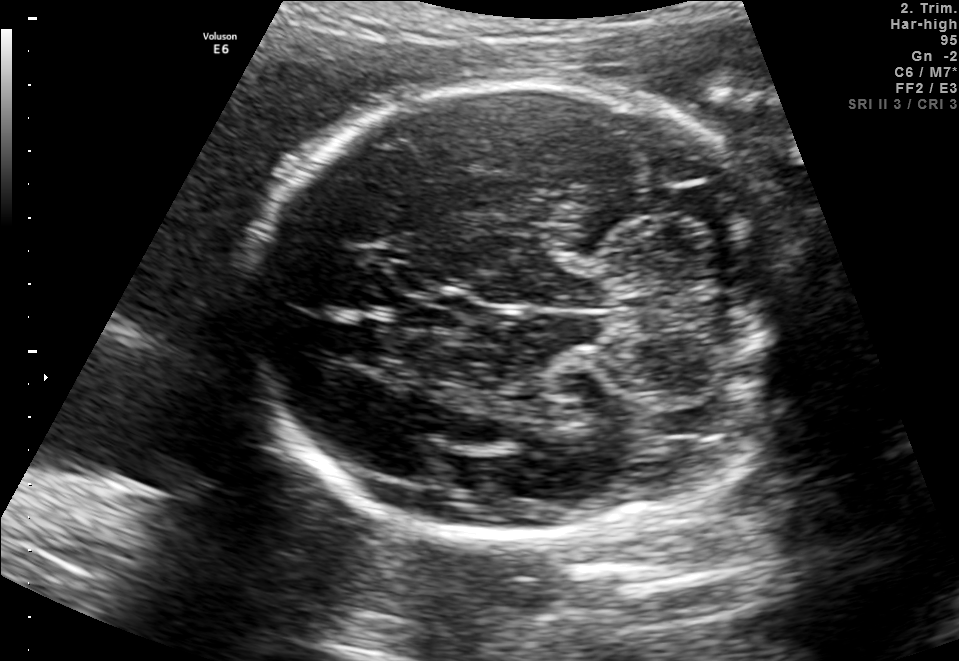
Fetal brain, trans-cerebellum plane. Give [x1,y1,x2,y2] bounding boxes for each visible structure among: fetal head, CSP, LV.

Head: [247,80,790,539]
CSP: [402,292,466,332]